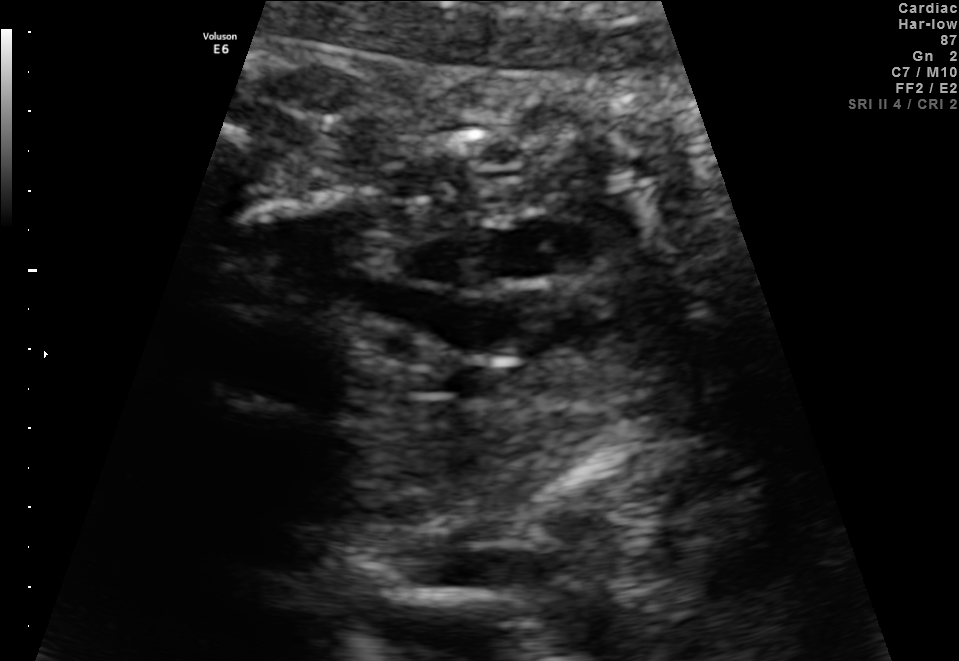
Which standard ultrasound plane is shown: fetal abdomen, fetal brain, fetal femur, fetal thorax, maternal cervix, or other? If it's fetal brain and one of the three standard brain planes (trans-thalamic, trans-cerebellum, trans-ventricular), name which.

Other